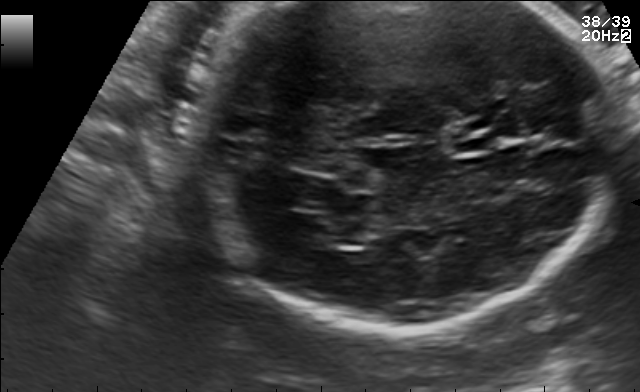
Fetal brain, trans-cerebellum plane. Locate the cavum septum pellucidum.

CSP: [448,129,494,159]